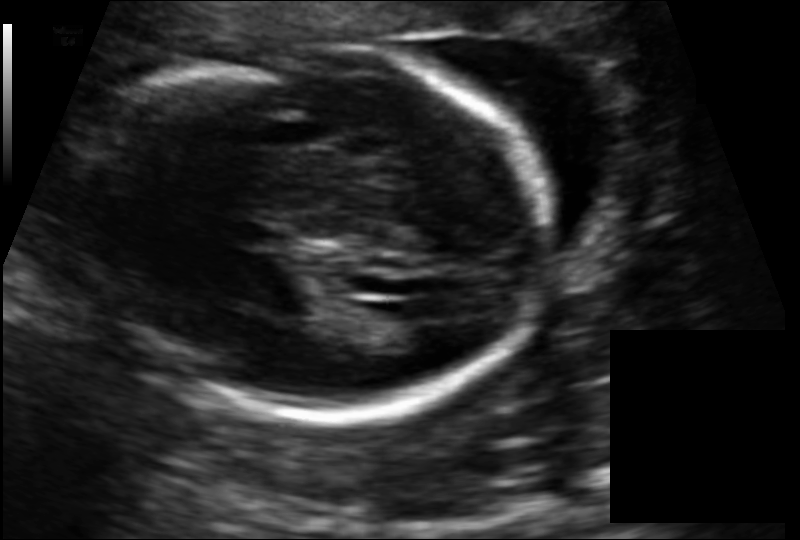
Estimate the fetal head circumference from this 2D ultrasound. Image width: 108.7 mm.

Head circumference: 185.5 mm.